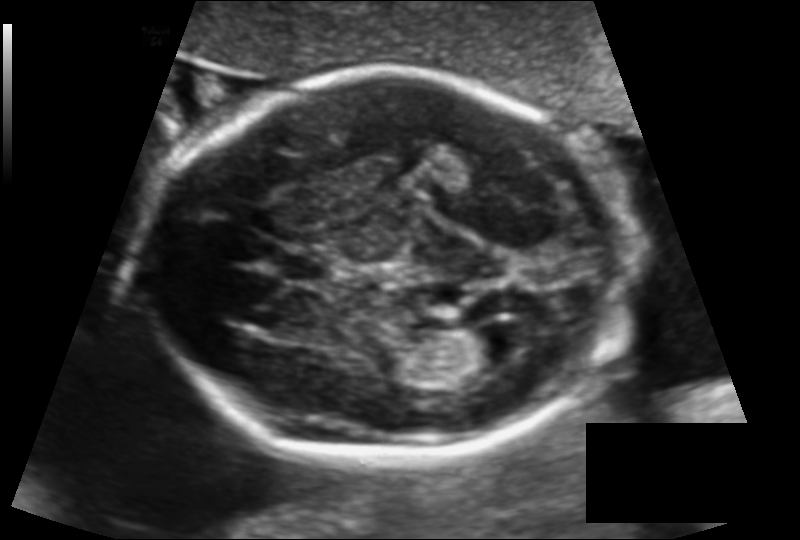
Fetal head ultrasound. Image width: 103.5 mm. Locate the fetal head.

Head: [146,70,632,457]